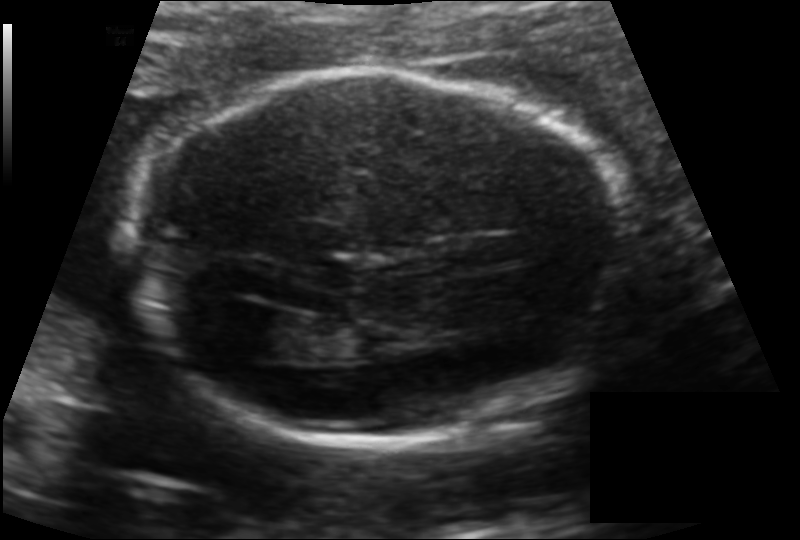
In this fetal head ultrasound, give the bounding box of the fetal head. Image width: 107.1 mm.

[138,69,631,441]